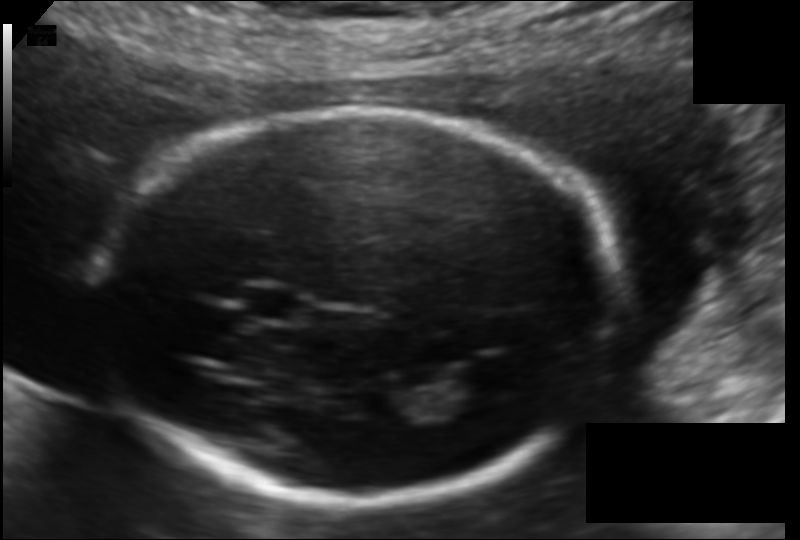
Fetal head ultrasound. Image width: 96.1 mm. Where is the cavum septum pellucidum?

CSP bounding box: [242,281,306,323]